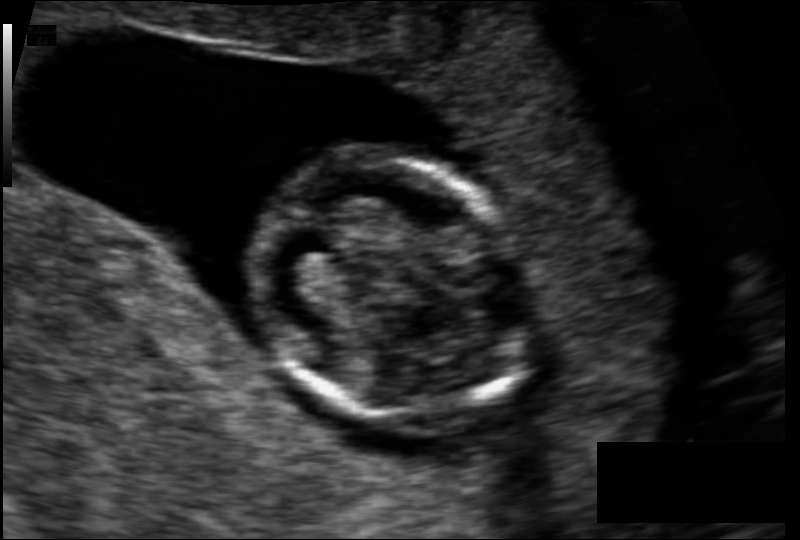
Measure the fetal head circumference shown in this ultrasound image. Image width: 75.6 mm.

Head circumference: 84.6 mm.